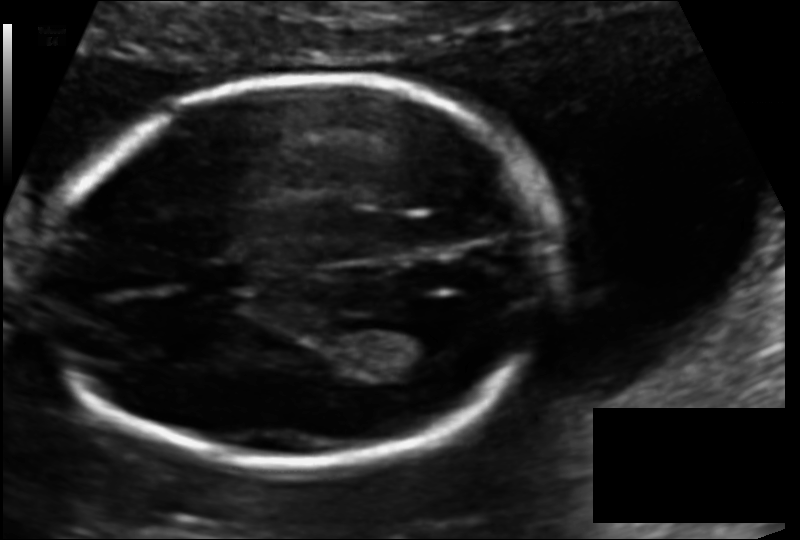
Estimate the fetal head circumference from this 2D ultrasound. Image width: 90.5 mm.

Head circumference: 167.7 mm.